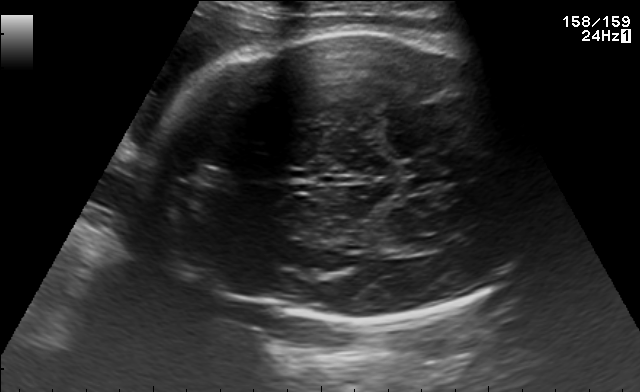
In this fetal brain, trans-thalamic plane, give bounding boxes for the head outline, cavum septum pellucidum (CSP), and lateral ventricle (LV), where visible.

Head: [141,27,532,324]
Lateral ventricle: [380,236,429,259]